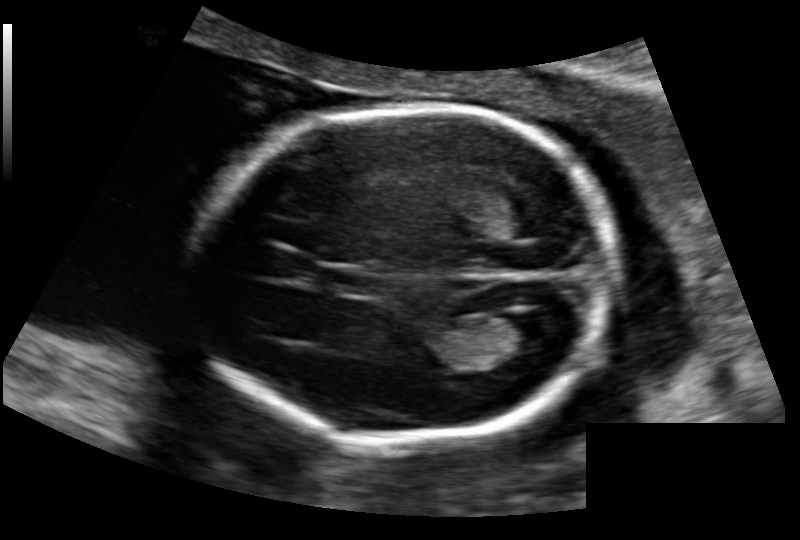
Measure the fetal head circumference shown in this ultrasound image. Image width: 108.9 mm.

Head circumference: 167.1 mm.